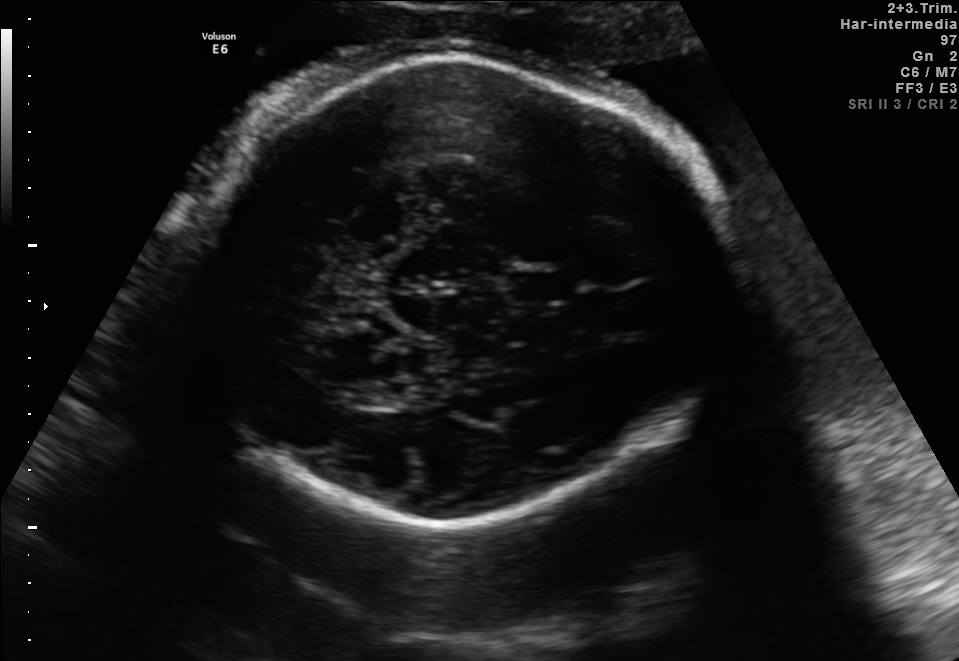
In this fetal brain, trans-thalamic plane, give the bounding box of the lateral ventricle.

[350,383,408,409]